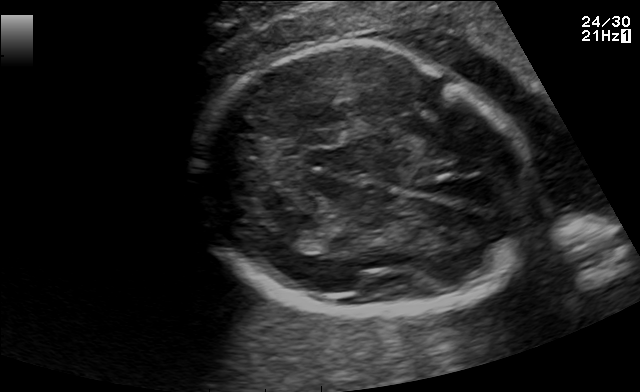
In this fetal brain, trans-thalamic plane, give bounding boxes for the head outline, cavum septum pellucidum (CSP), and lateral ventricle (LV), where visible.

Head: [196,44,535,320]